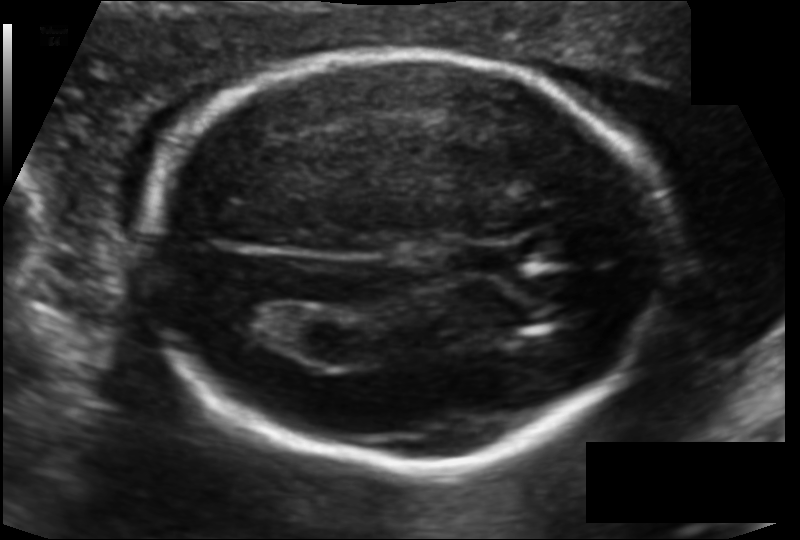
What is the fetal head circumference? Image width is 91.7 mm.

174.2 mm